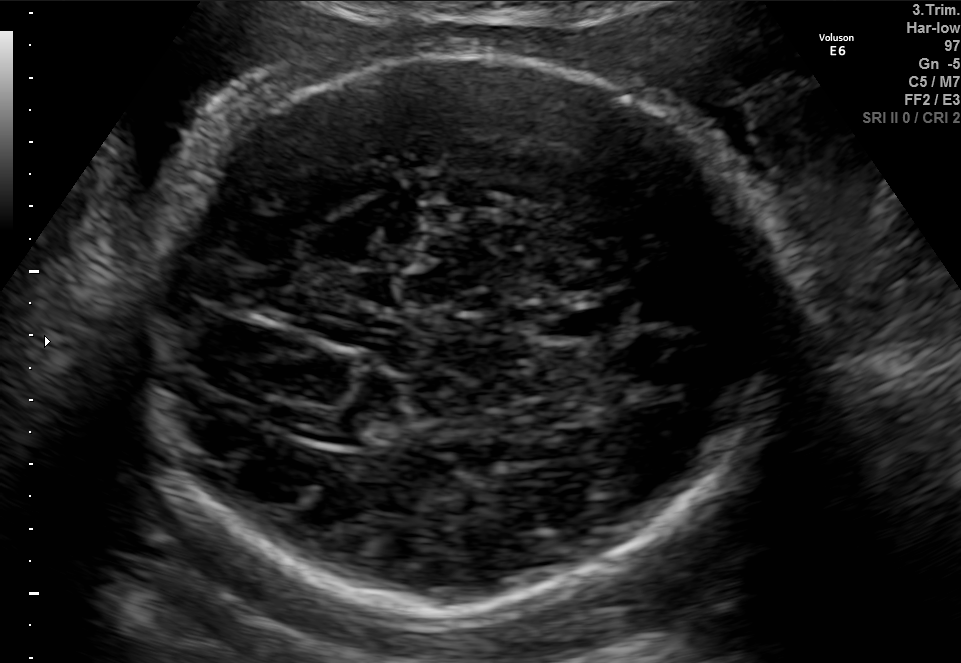
Which standard ultrasound plane is shown: fetal abdomen, fetal brain, fetal femur, fetal thorax, maternal cervix, or other? If it's fetal brain and one of the three standard brain planes (trans-thalamic, trans-cerebellum, trans-ventricular), name which.

Fetal brain (trans-thalamic plane)